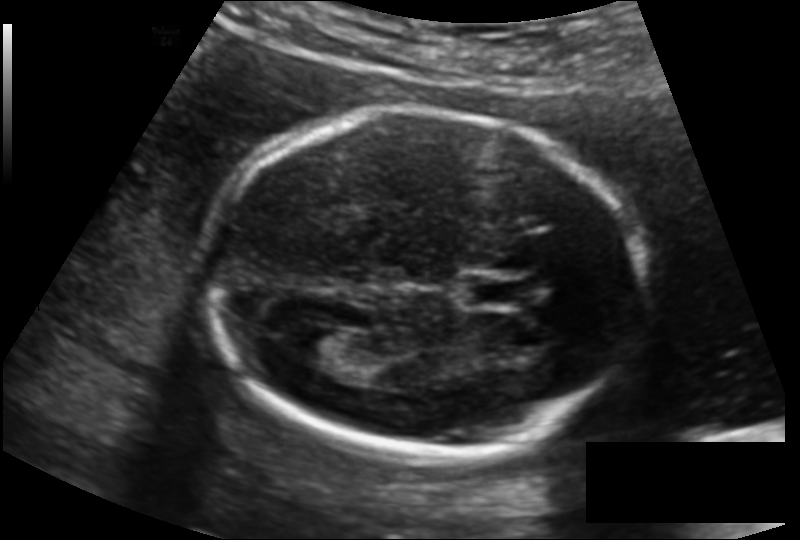
Fetal head ultrasound. Image width: 107.6 mm. Locate the fetal head and, if visible, the cavum septum pellucidum (CSP) and lateral ventricle (LV). Give bounding boxes as [x1,y1,x2,y2].

Head: [198,112,639,454]
CSP: [467,278,533,307]
Lateral ventricle: [285,317,357,374]